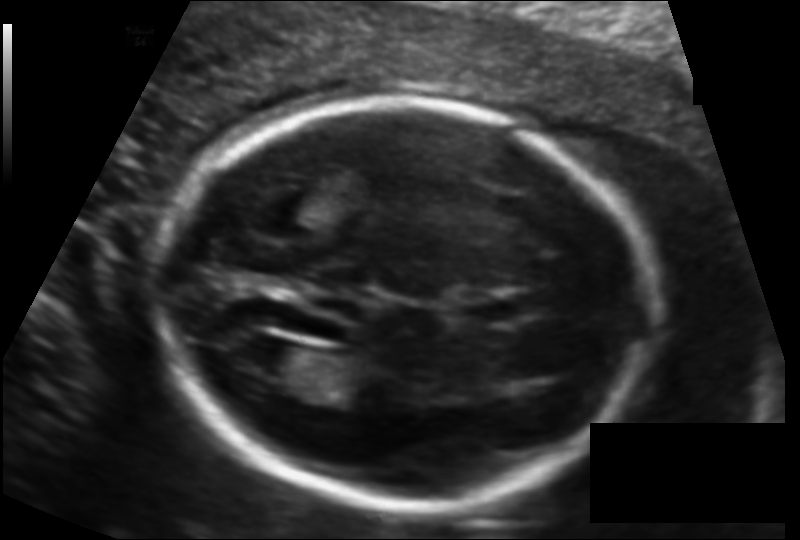
Measure the fetal head circumference shown in this ultrasound image. Image width: 98.9 mm.

Head circumference: 179.0 mm.